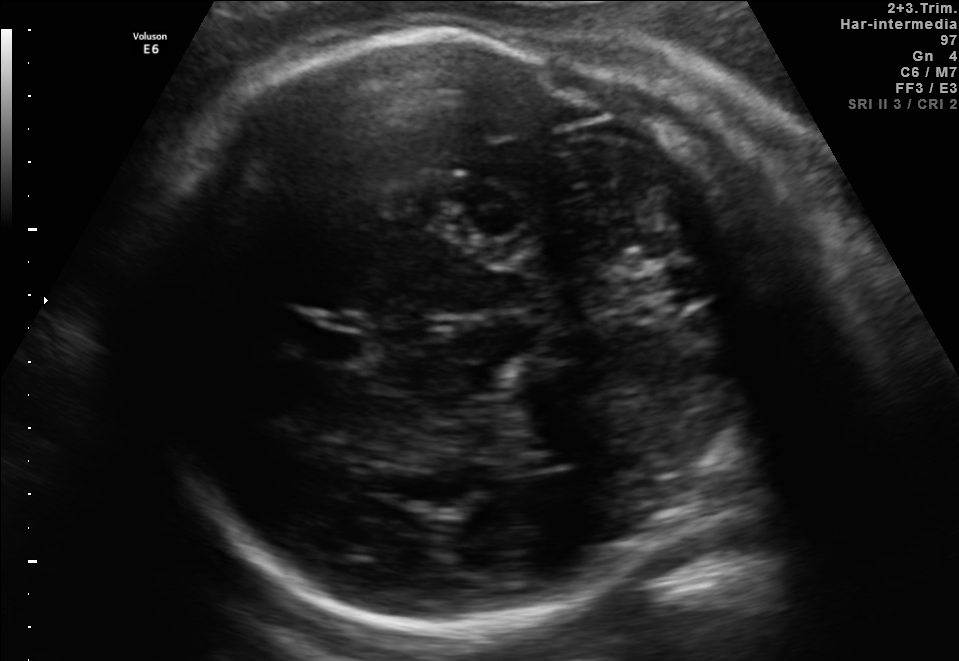
In this fetal brain, trans-thalamic plane, give the bounding box of the lateral ventricle.

[512,435,585,476]